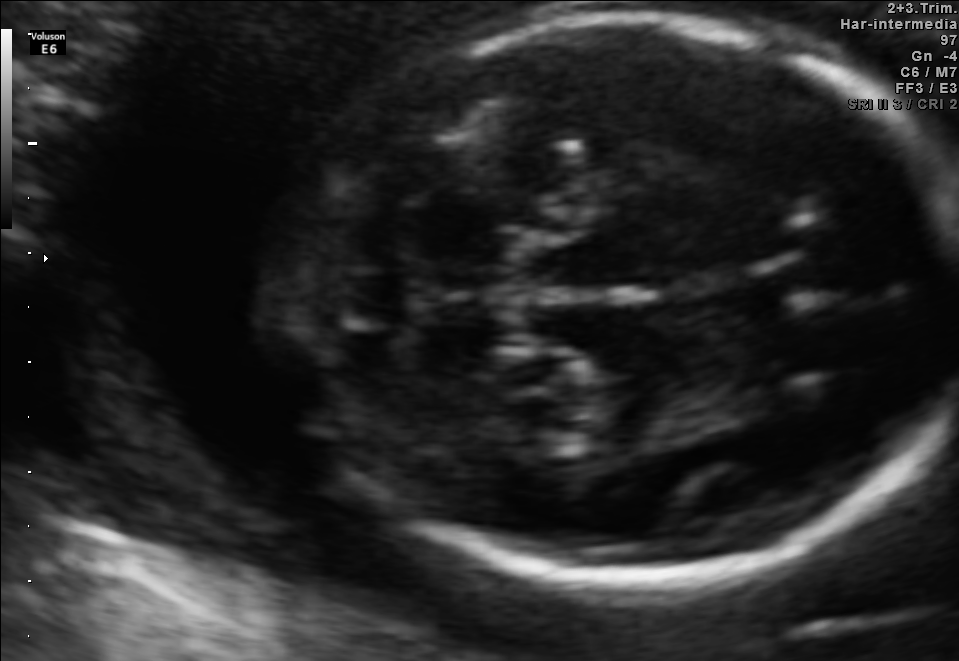
Fetal brain, trans-cerebellum plane. Where is the fetal head?

Head bounding box: [284,14,957,581]